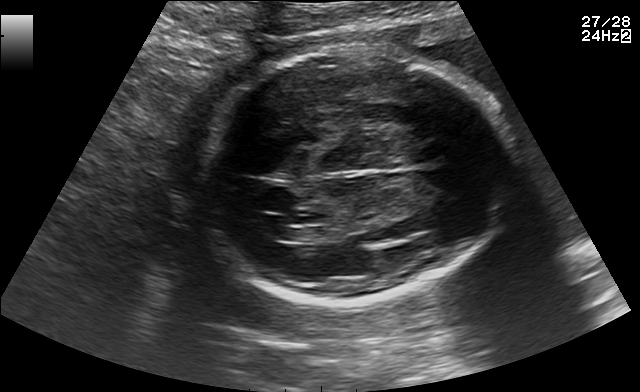
Fetal brain, trans-ventricular plane. Locate the fetal head.

Head: [200,45,515,308]